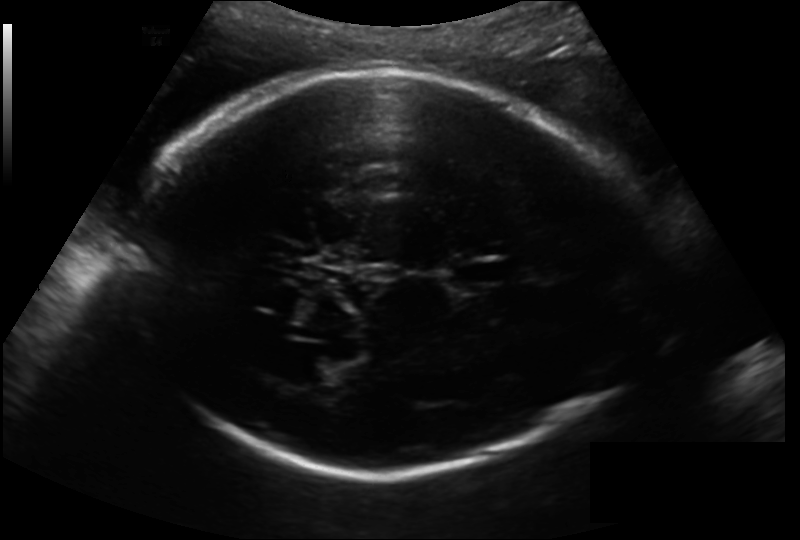
What is the fetal head circumference? Image width is 154.5 mm.

280.6 mm